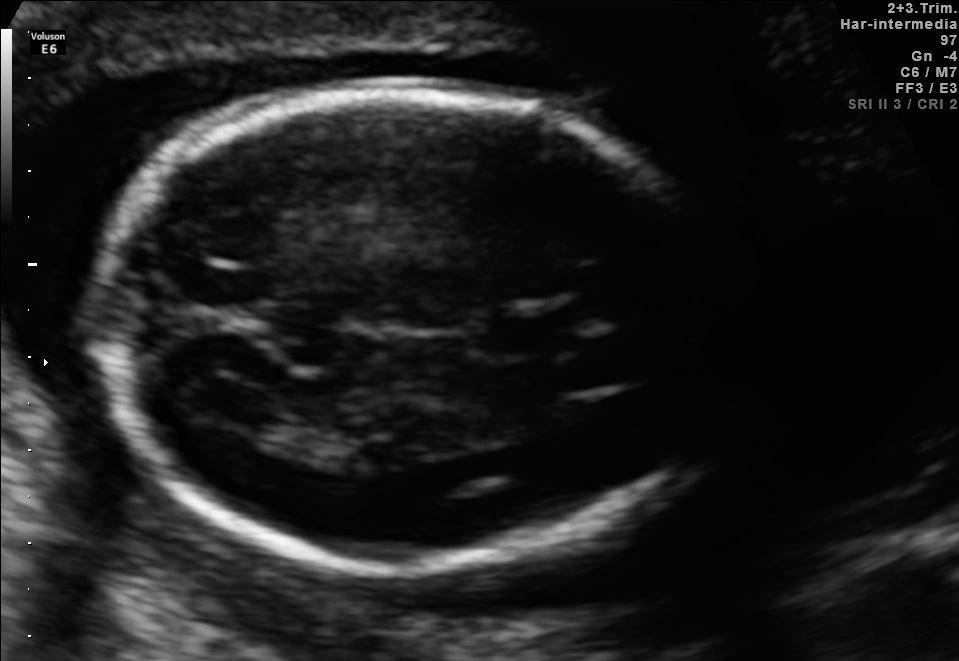
In this fetal brain, trans-ventricular plane, give the bounding box of the cavum septum pellucidum.

[487,317,565,351]